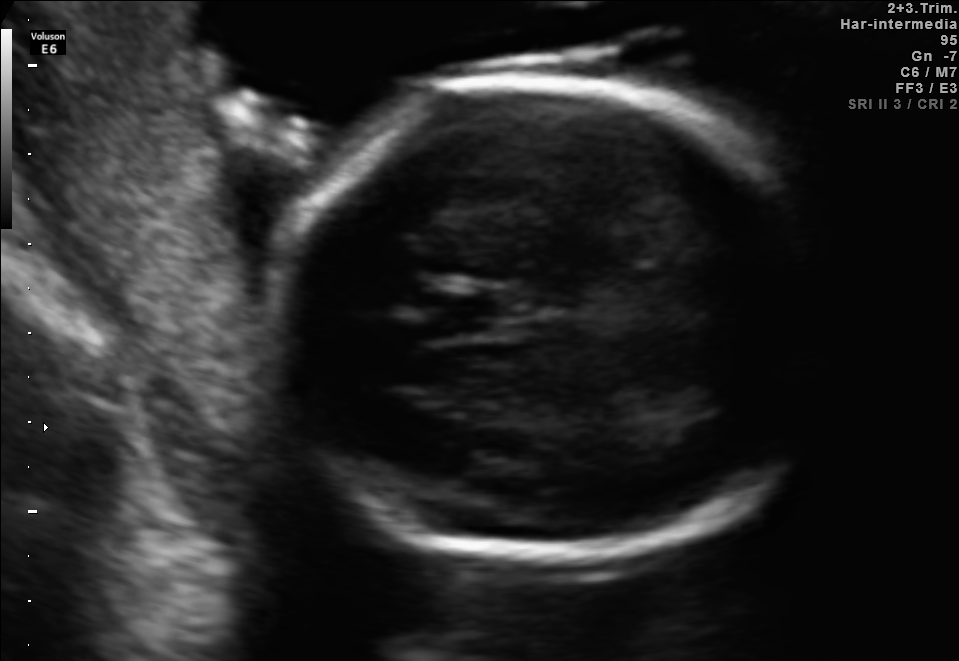
In this fetal brain, trans-thalamic plane, give the bounding box of the cavum septum pellucidum.

[427,290,503,337]